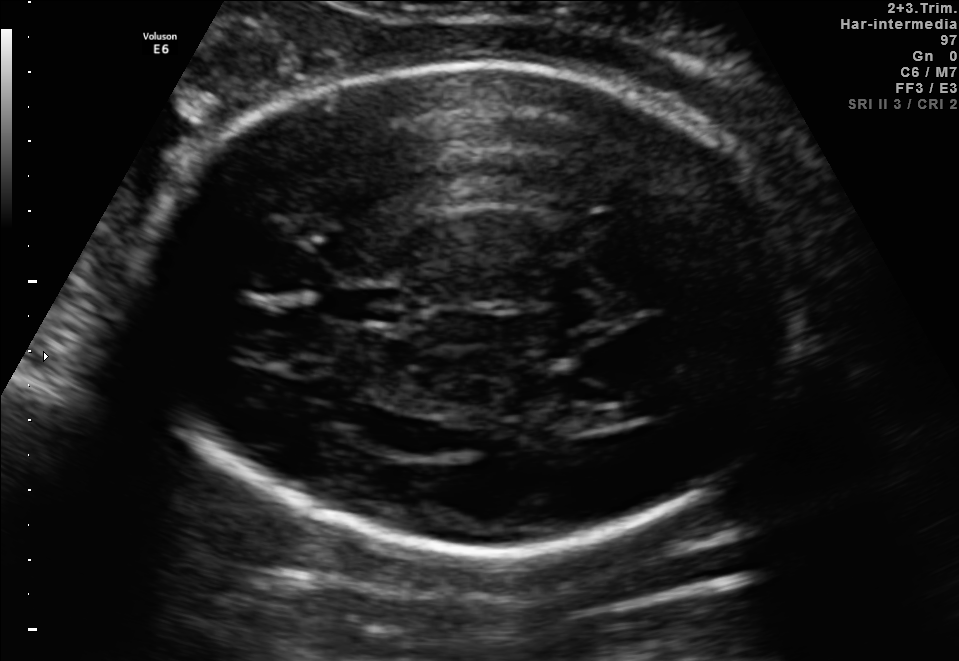
Fetal brain, trans-ventricular plane. Give [x1,y1,x2,y2] bounding boxes for each visible structure among: fetal head, CSP, LV.

Head: [137,56,816,563]
CSP: [318,283,412,327]